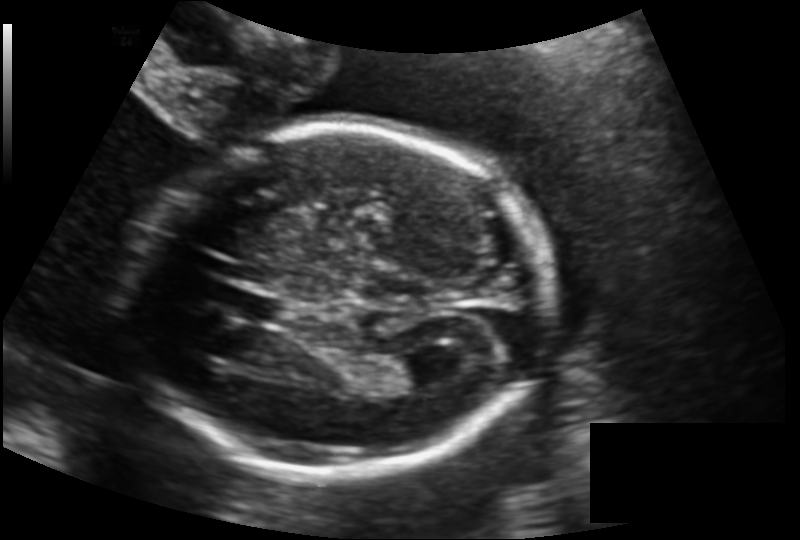
From this fetal ultrasound, estimate the head circumference (image width 117.2 mm).

Head circumference: 182.8 mm.